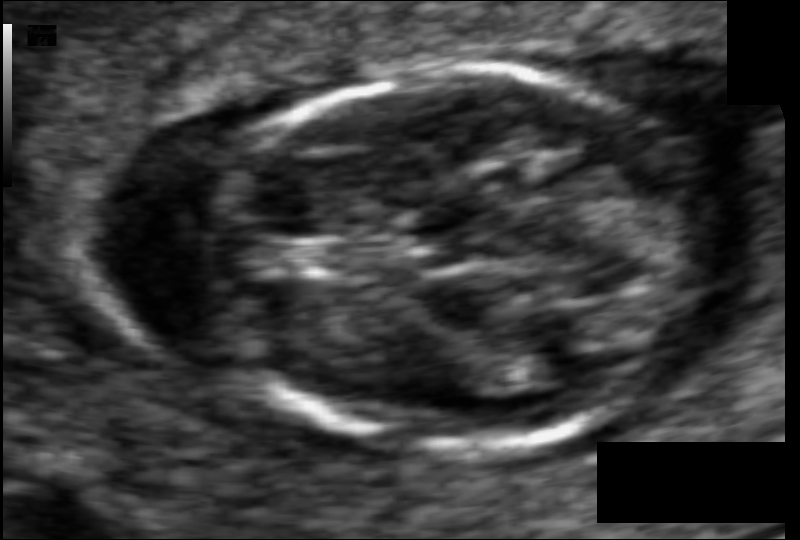
Estimate the fetal head circumference from this 2D ultrasound.

Head circumference: 82.5 mm (image width 46.1 mm).